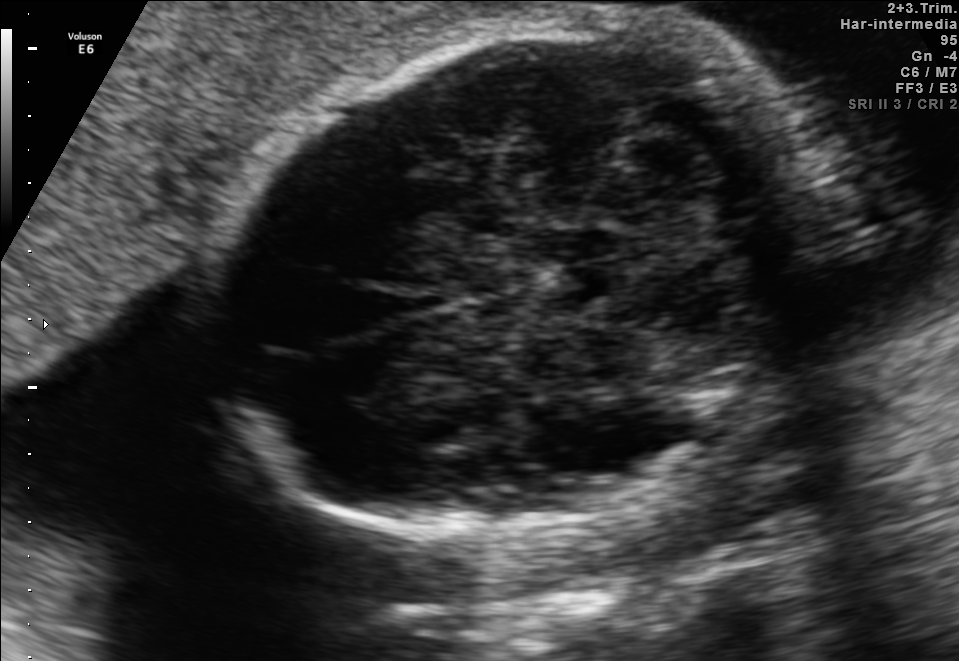
Fetal brain, trans-cerebellum plane. Locate the fetal head and, if visible, the cavum septum pellucidum (CSP) and lateral ventricle (LV). Give bounding boxes as [x1,y1,x2,y2].

Head: [206,23,817,538]